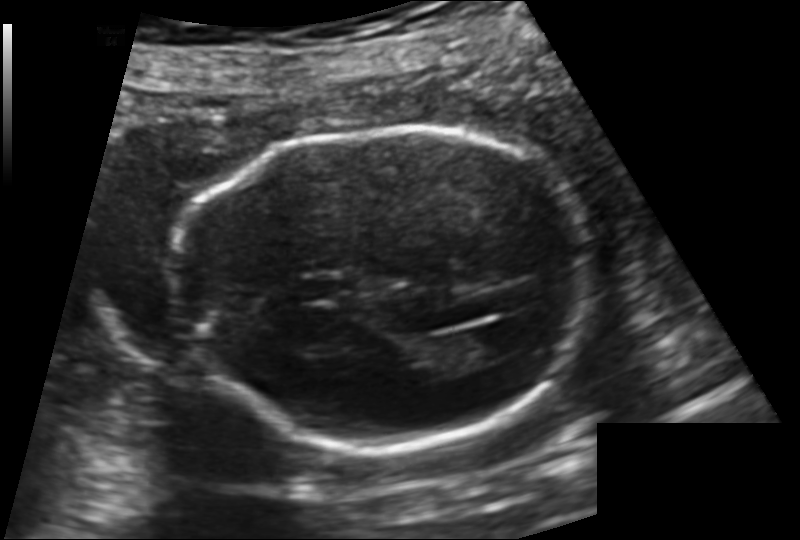
In this fetal head ultrasound, give the bounding box of the cavum septum pellucidum. Image width: 115.3 mm.

[295,277,341,301]